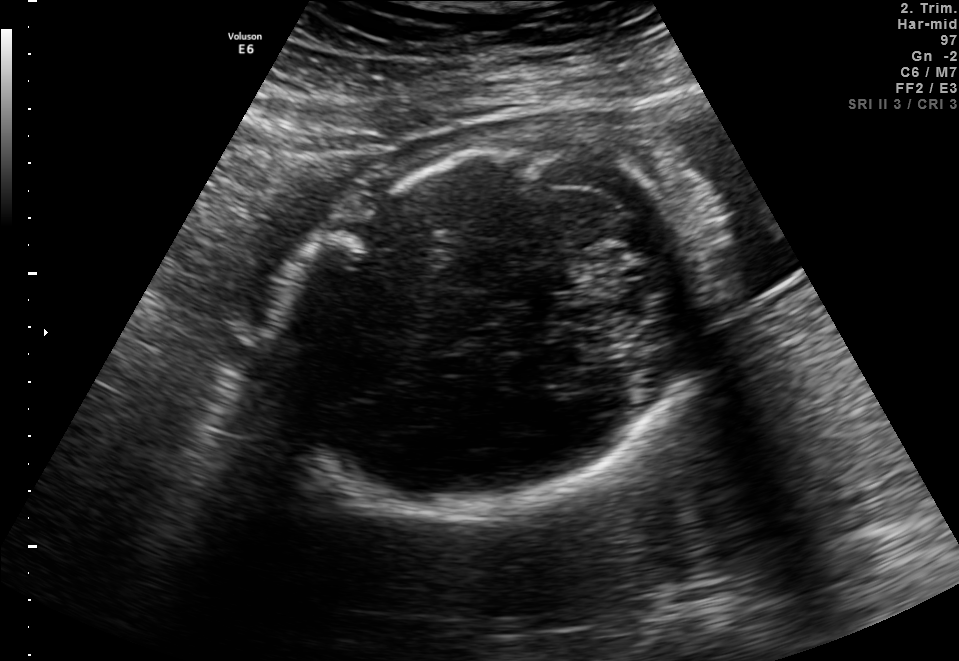
In this fetal brain, trans-cerebellum plane, give the bounding box of the fetal head.

[275,146,702,513]